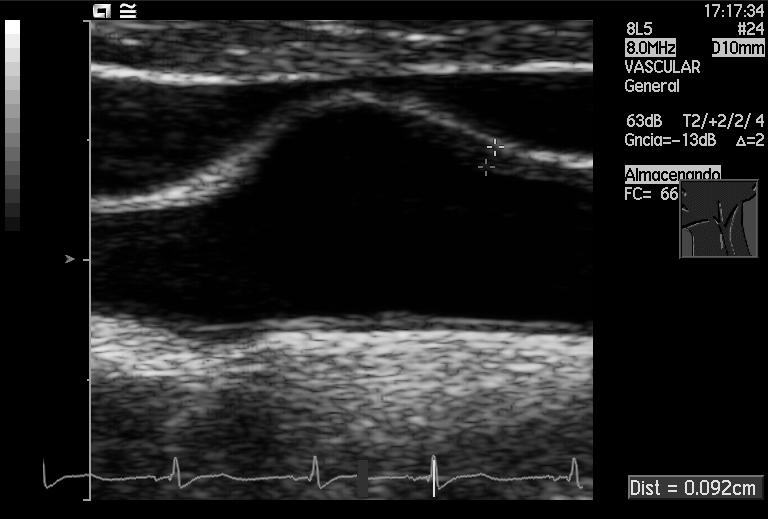
Classify this ultrasound image as one of these — fetal abdomen, fetal brain, fetal femur, fetal thorax, maternal cervix, or other. If it's fetal brain and one of the three standard brain planes (trans-thalamic, trans-cerebellum, trans-ventricular), name which.

Other